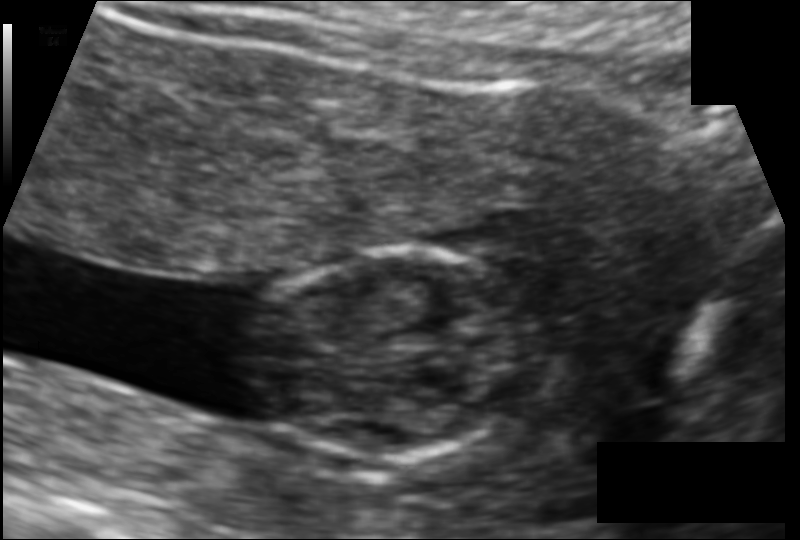
Fetal head ultrasound. Image width: 84.2 mm. Where is the fetal head?

Head bounding box: [252,250,523,463]